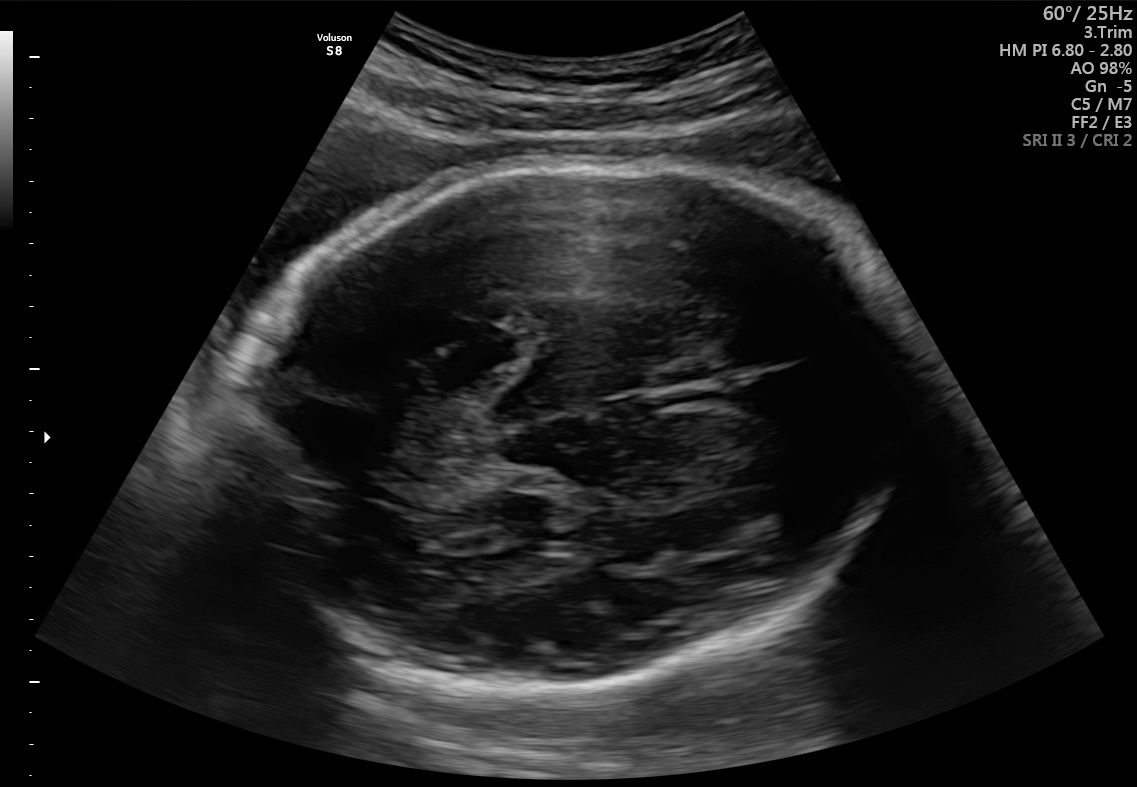
Fetal brain, trans-thalamic plane. Locate the fetal head.

Head: [243,163,894,686]